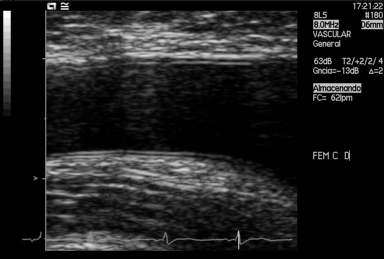
Identify the standard plane in this ultrasound image: fetal abdomen, fetal brain, fetal femur, fetal thorax, maternal cervix, or other. If it's fetal brain and one of the three standard brain planes (trans-thalamic, trans-cerebellum, trans-ventricular), name which.

Other